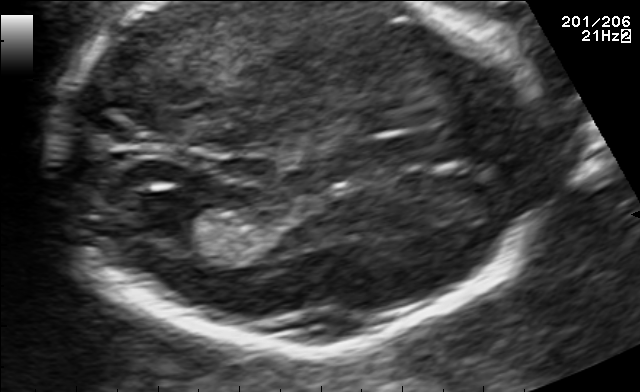
Fetal brain, trans-thalamic plane. Where is the cavum septum pellucidum?

CSP bounding box: [369,125,459,171]